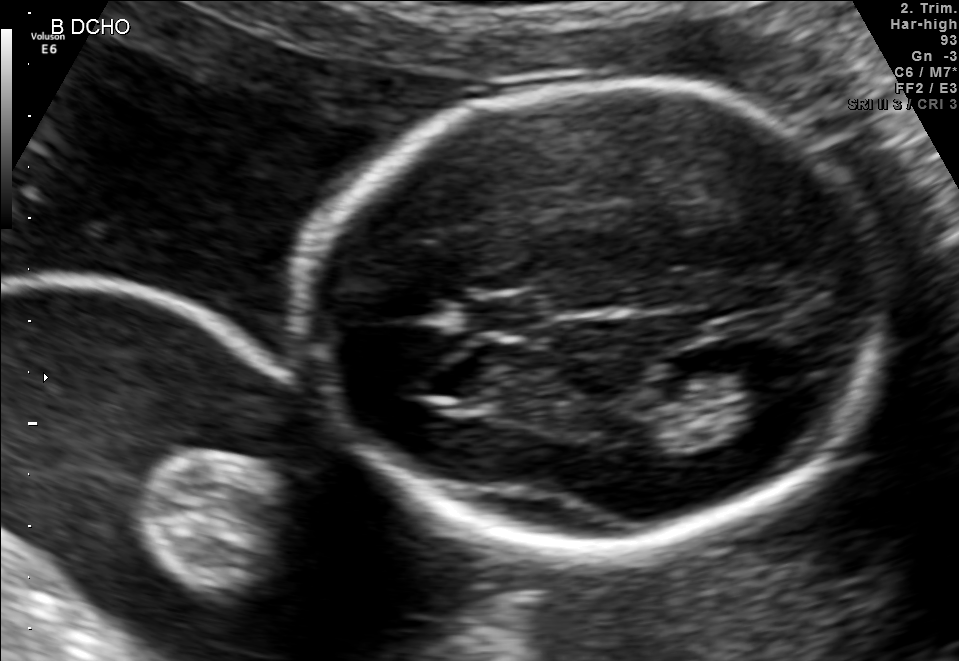
Fetal brain, trans-thalamic plane. Locate the fetal head and, if visible, the cavum septum pellucidum (CSP) and lateral ventricle (LV). Give bounding boxes as [x1,y1,x2,y2].

Head: [297,80,892,555]
CSP: [464,293,545,335]
Lateral ventricle: [709,332,809,422]